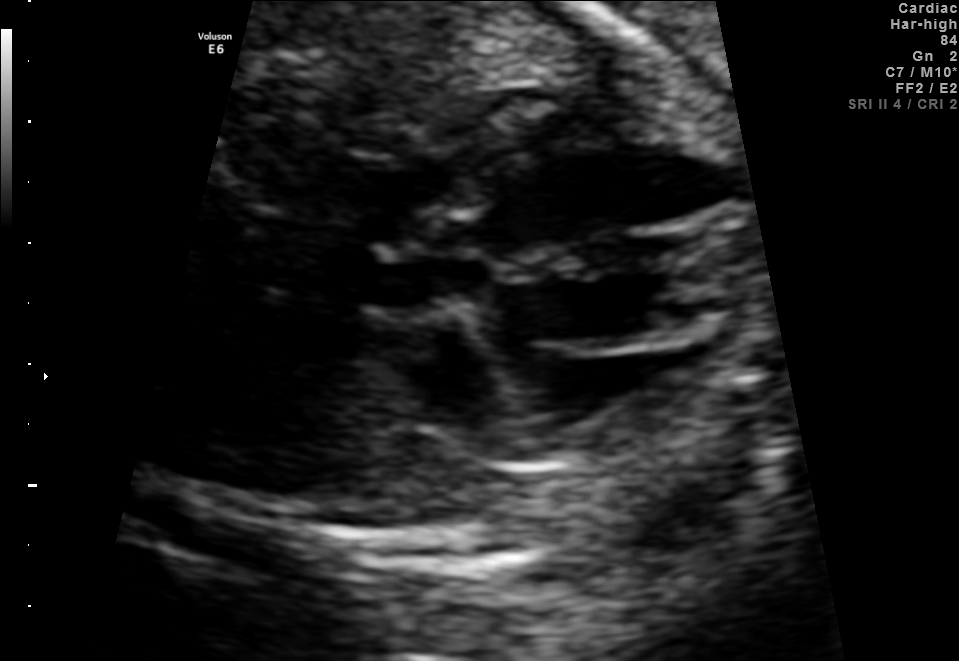
Identify the standard plane in this ultrasound image: fetal abdomen, fetal brain, fetal femur, fetal thorax, maternal cervix, or other. If it's fetal brain and one of the three standard brain planes (trans-thalamic, trans-cerebellum, trans-ventricular), name which.

Other